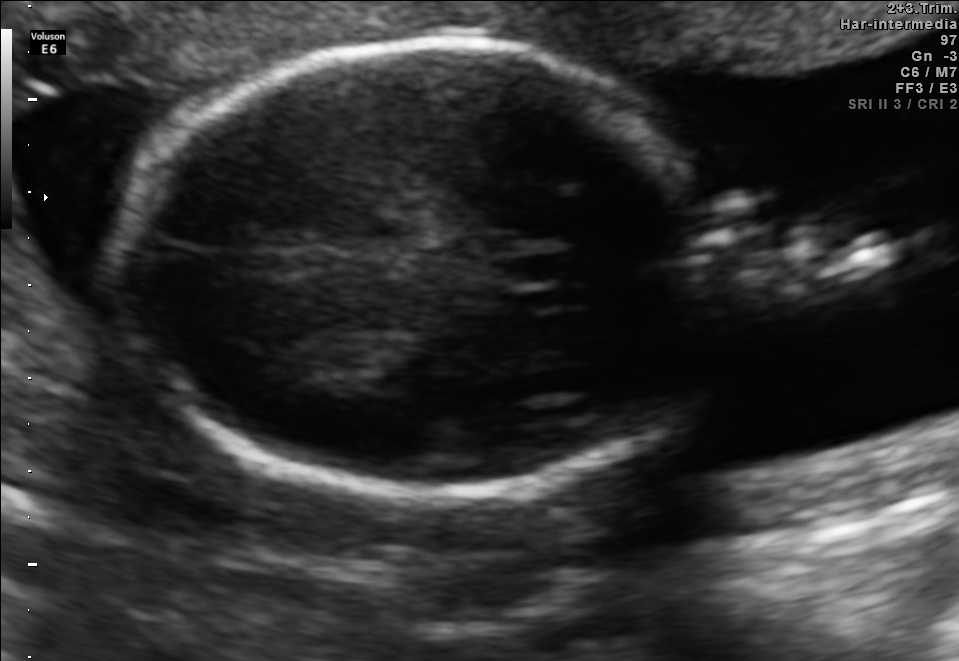
In this fetal brain, trans-thalamic plane, give the bounding box of the fetal head.

[112,44,735,489]